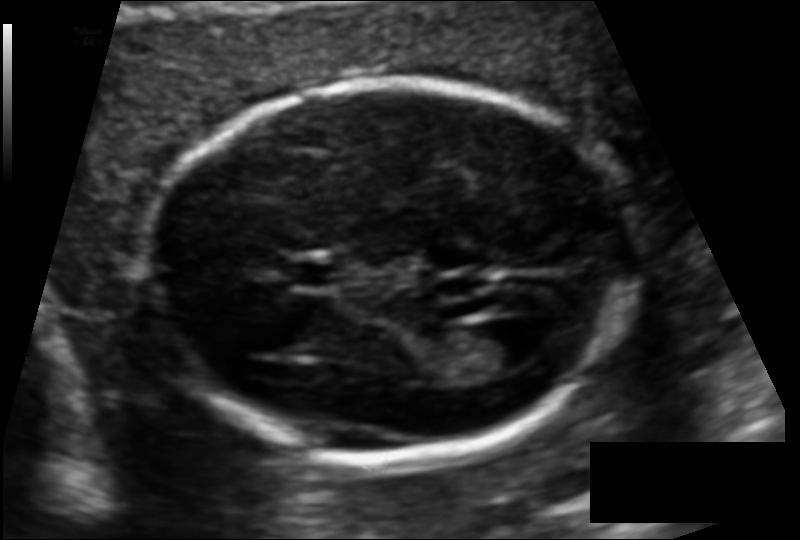
Measure the fetal head circumference shown in this ultrasound image. Image width: 88.0 mm.

Head circumference: 155.3 mm.